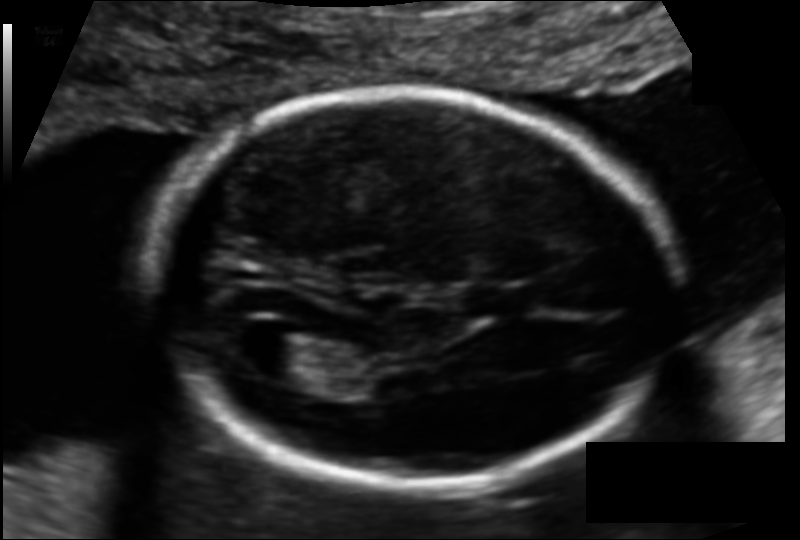
In this fetal head ultrasound, give the bounding box of the cavum septum pellucidum. Image width: 91.1 mm.

[466,282,532,319]